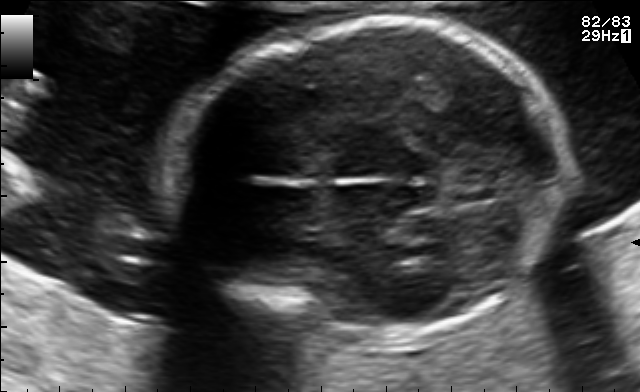
Fetal brain, trans-thalamic plane. Give [x1,y1,x2,y2] bounding boxes for each visible structure among: fetal head, CSP, LV.

Head: [174,20,567,346]